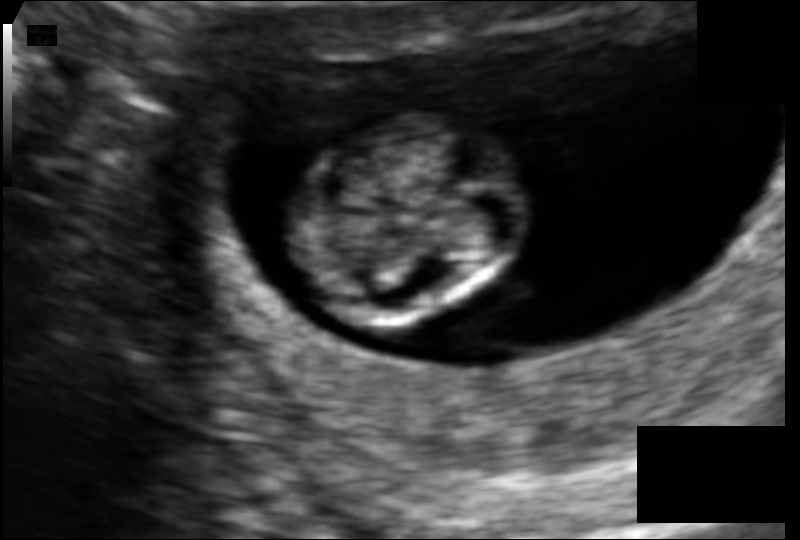
Fetal head ultrasound. Image width: 66.8 mm. Locate the fetal head and, if visible, the cavum septum pellucidum (CSP) and lateral ventricle (LV). Give bounding boxes as [x1,y1,x2,y2].

Head: [293,114,521,322]